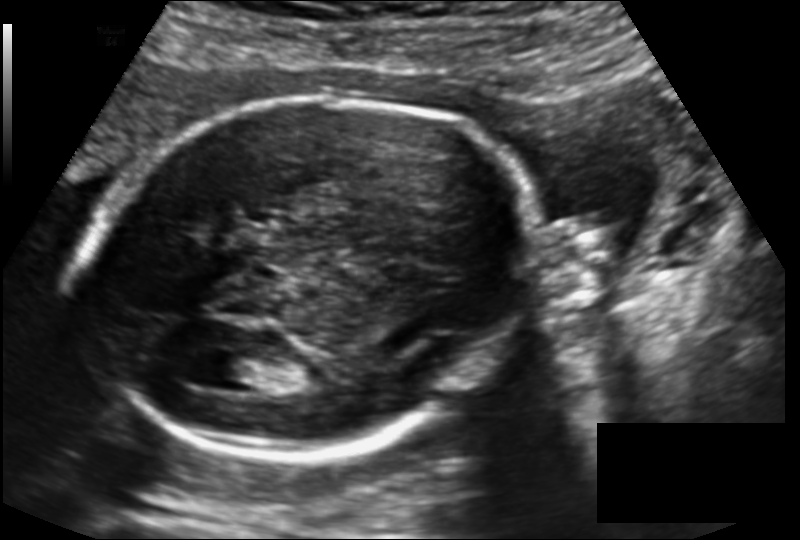
What is the fetal head circumference? Image width is 114.3 mm.

192.6 mm